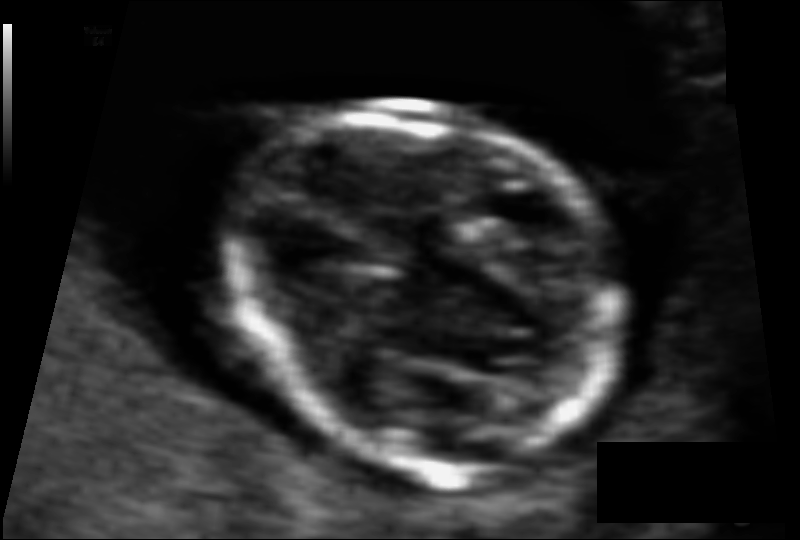
Fetal head ultrasound. Image width: 50.5 mm. Locate the fetal head.

Head: [231,100,624,472]